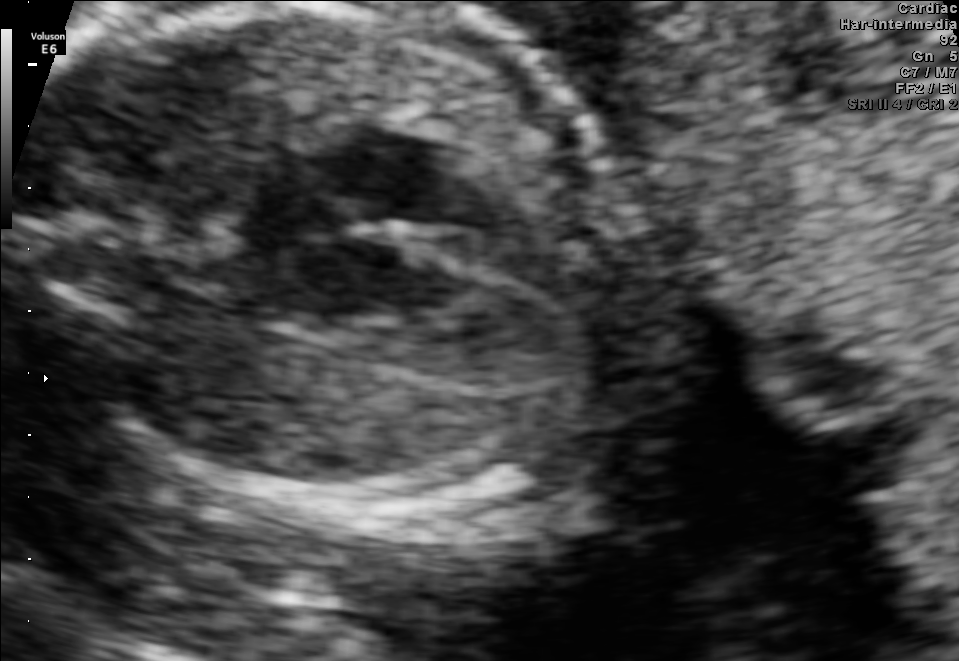
Identify the standard plane in this ultrasound image: fetal abdomen, fetal brain, fetal femur, fetal thorax, maternal cervix, or other. If it's fetal brain and one of the three standard brain planes (trans-thalamic, trans-cerebellum, trans-ventricular), name which.

Fetal thorax